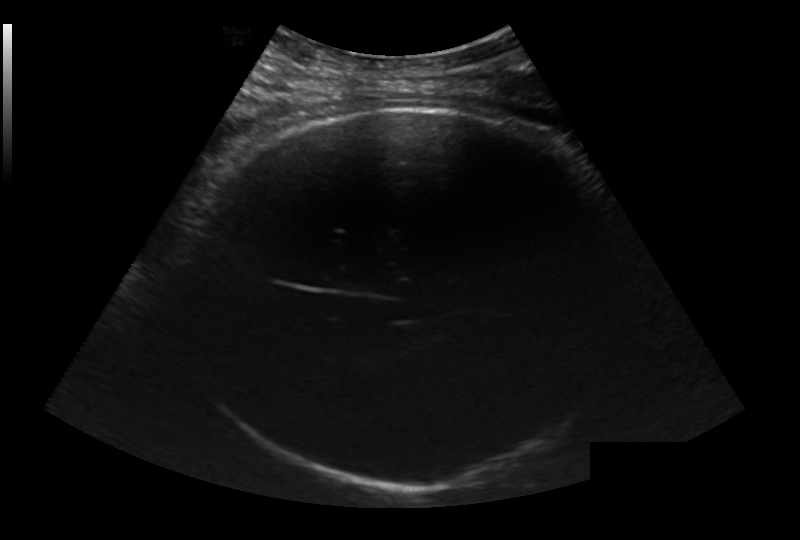
Fetal head ultrasound. Image width: 188.6 mm. Give [x1,y1,x2,y2] bounding boxes for each visible structure among: fetal head, CSP, LV.

Head: [189,105,619,489]